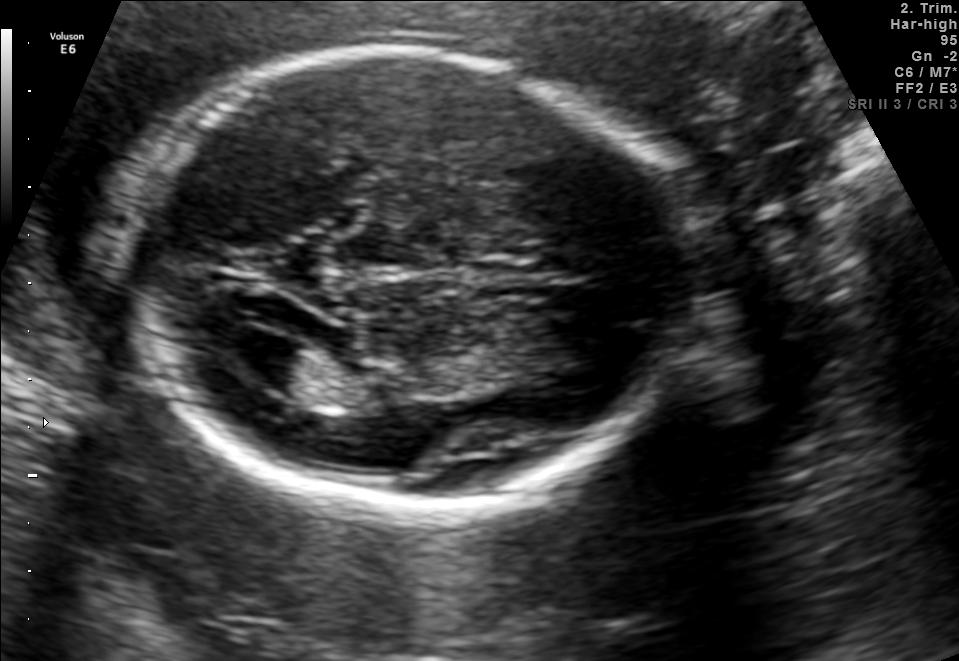
Fetal brain, trans-ventricular plane. Locate the cavum septum pellucidum.

CSP: [470,264,553,300]